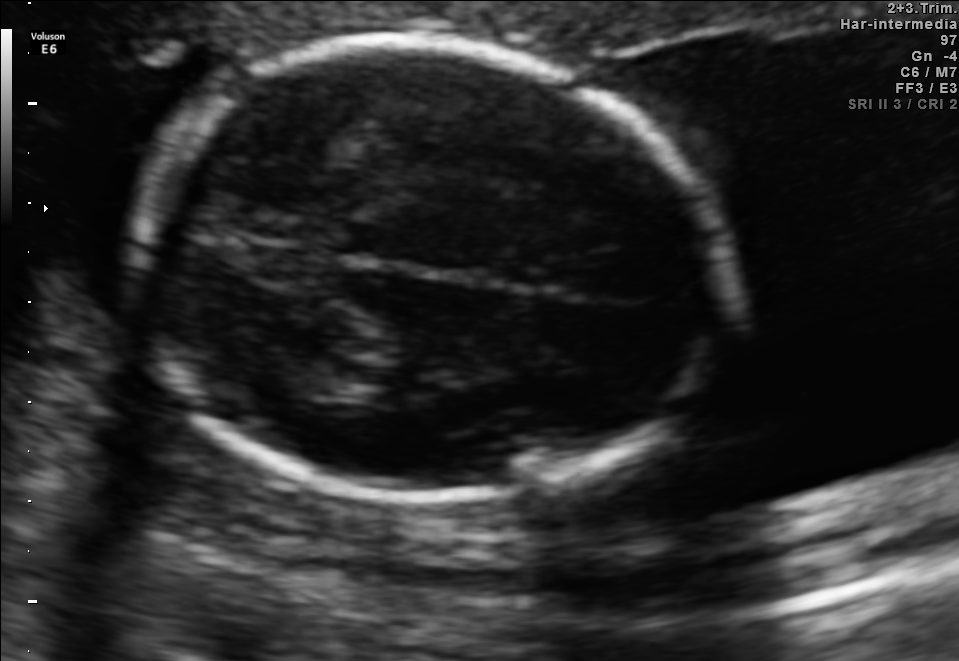
Fetal brain, trans-thalamic plane. Locate the fetal head and, if visible, the cavum septum pellucidum (CSP) and lateral ventricle (LV). Give bounding boxes as [x1,y1,x2,y2].

Head: [137,41,716,498]